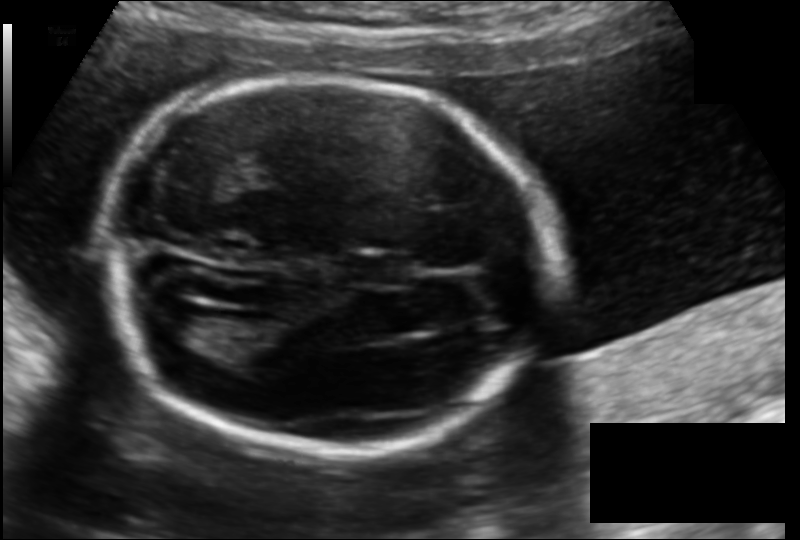
Fetal head ultrasound. Image width: 107.8 mm. Locate the cavum septum pellucidum.

CSP: [354,256,412,284]